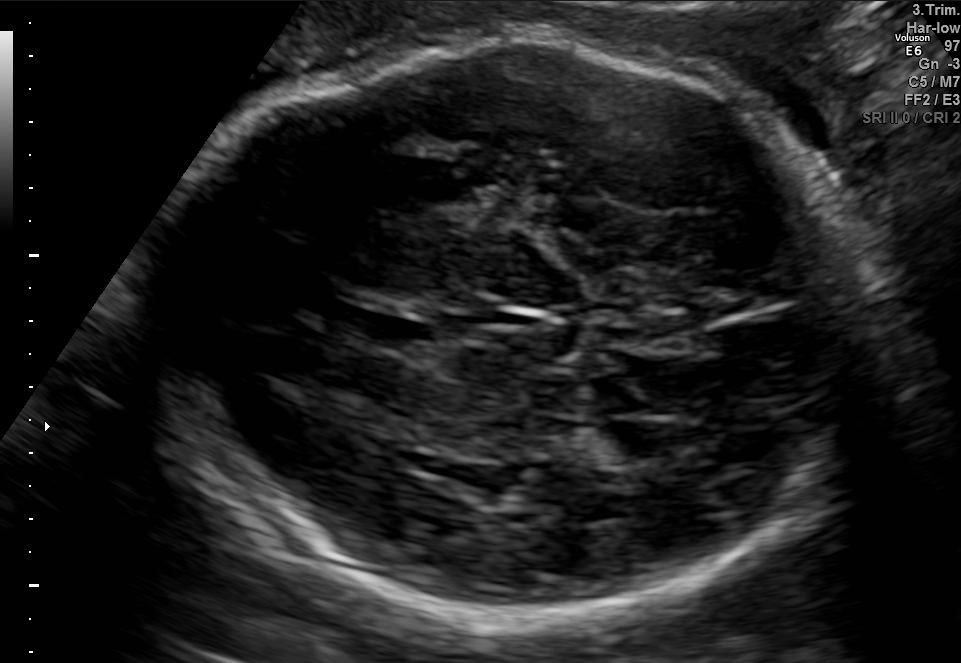
Fetal brain, trans-ventricular plane. Give [x1,y1,x2,y2] bounding boxes for each visible structure among: fetal head, CSP, LV.

Head: [148,38,887,625]